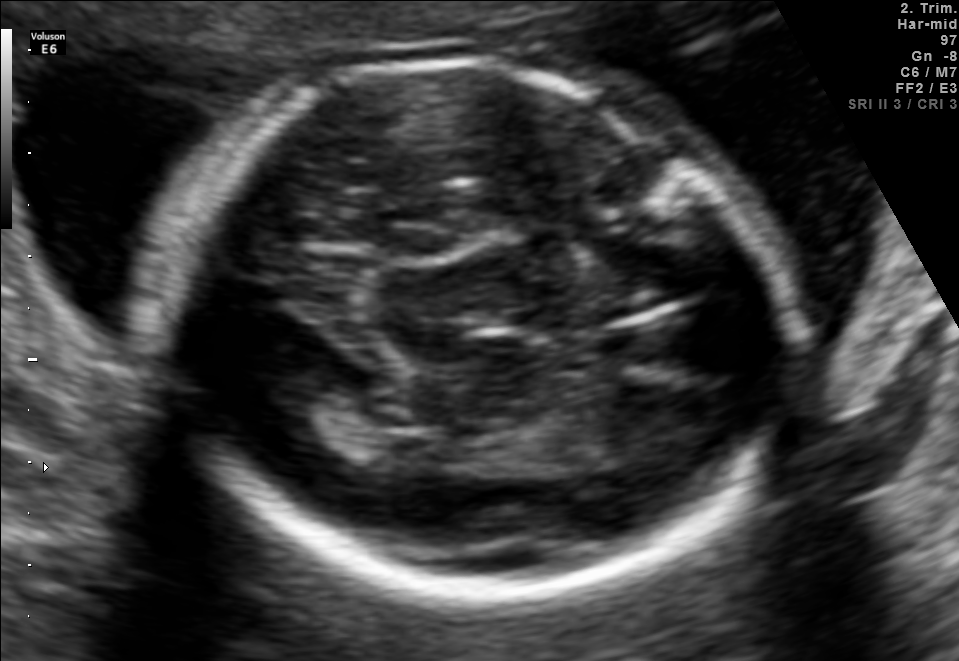
Fetal brain, trans-thalamic plane. Locate the fetal head and, if visible, the cavum septum pellucidum (CSP) and lateral ventricle (LV). Give bounding boxes as [x1,y1,x2,y2].

Head: [158,64,795,599]